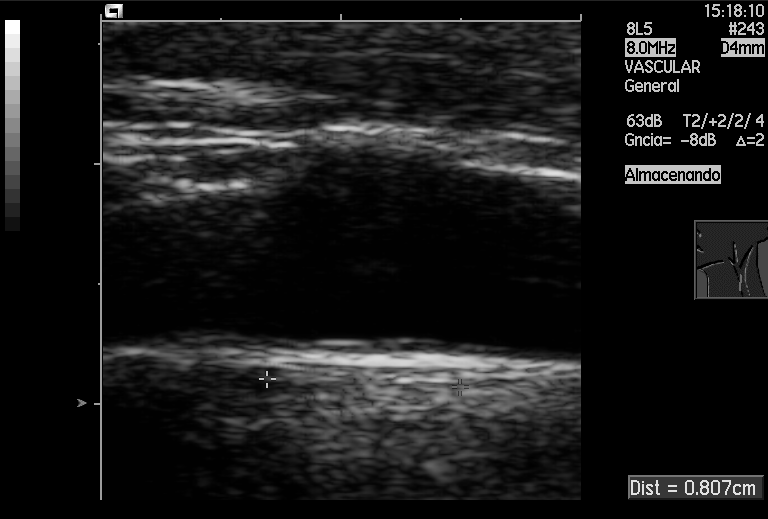
Classify this ultrasound image as one of these — fetal abdomen, fetal brain, fetal femur, fetal thorax, maternal cervix, or other. If it's fetal brain and one of the three standard brain planes (trans-thalamic, trans-cerebellum, trans-ventricular), name which.

Other